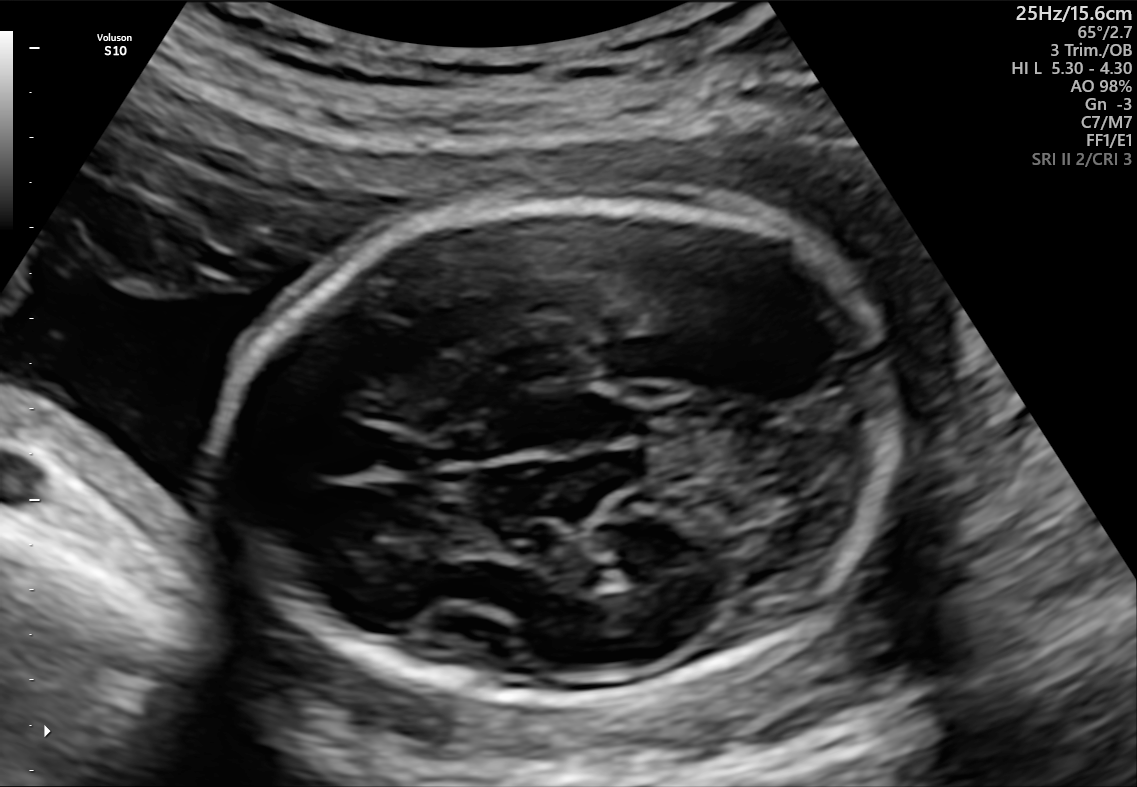
In this fetal brain, trans-thalamic plane, give the bounding box of the fetal head.

[225,195,898,708]